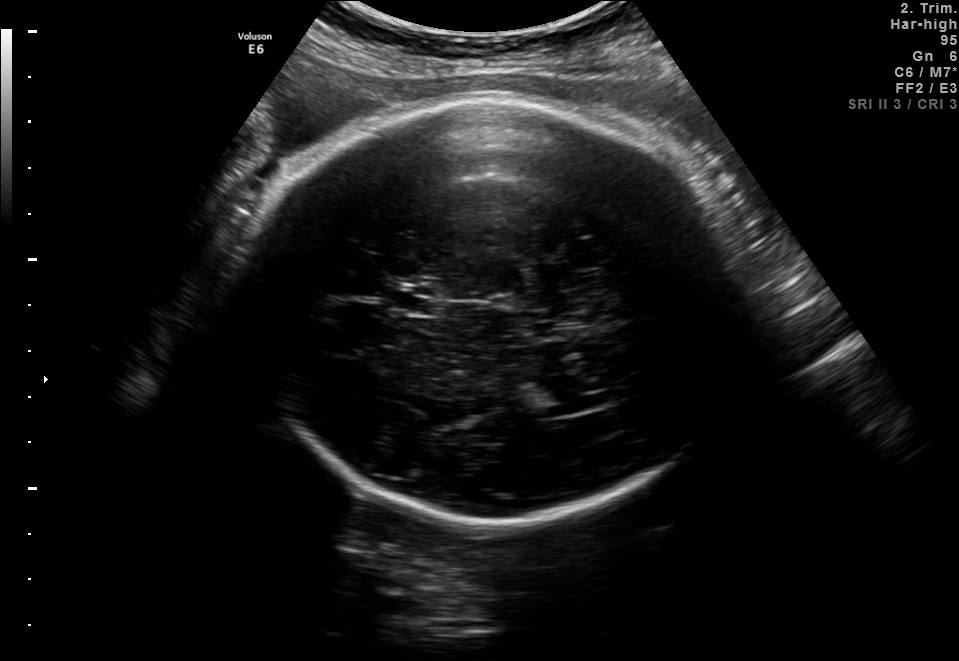
Fetal brain, trans-ventricular plane. Where is the fetal head?

Head bounding box: [234,91,751,526]